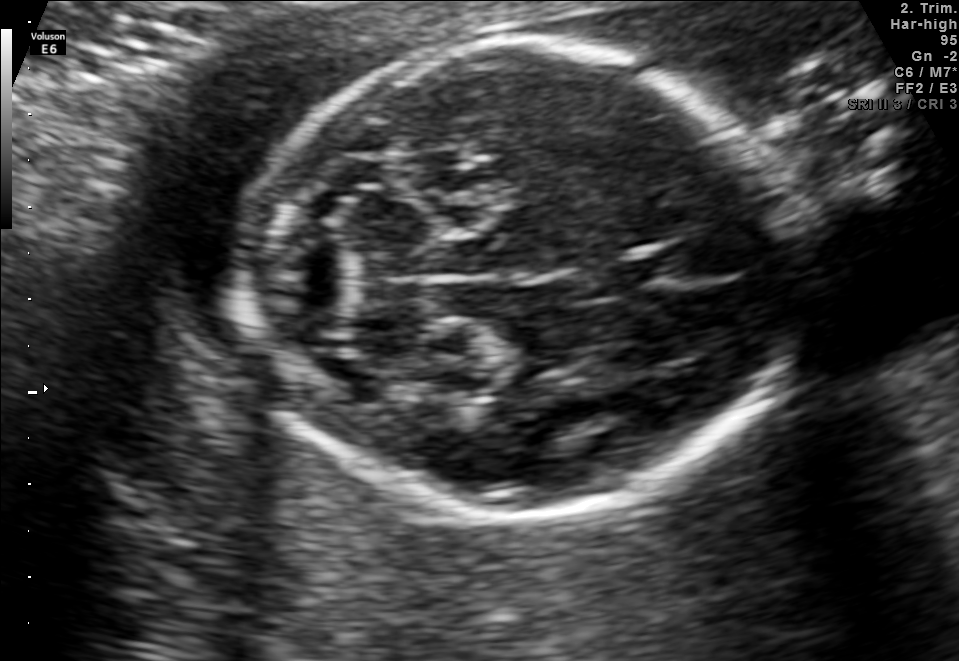
Fetal brain, trans-cerebellum plane. Locate the fetal head.

Head: [244,40,793,517]